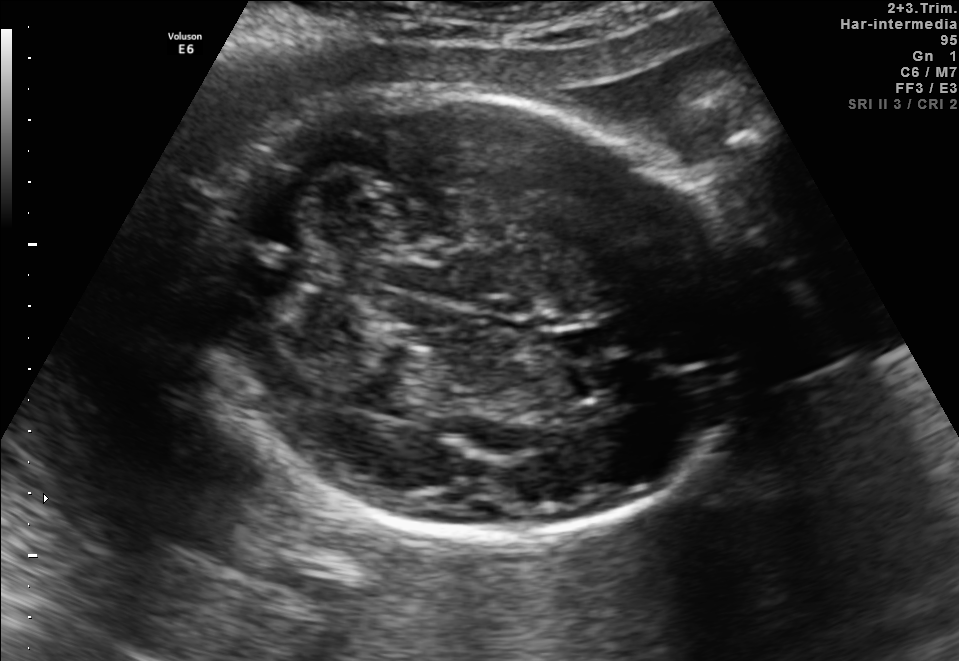
Fetal brain, trans-cerebellum plane. Where is the fetal head?

Head bounding box: [189,90,750,539]